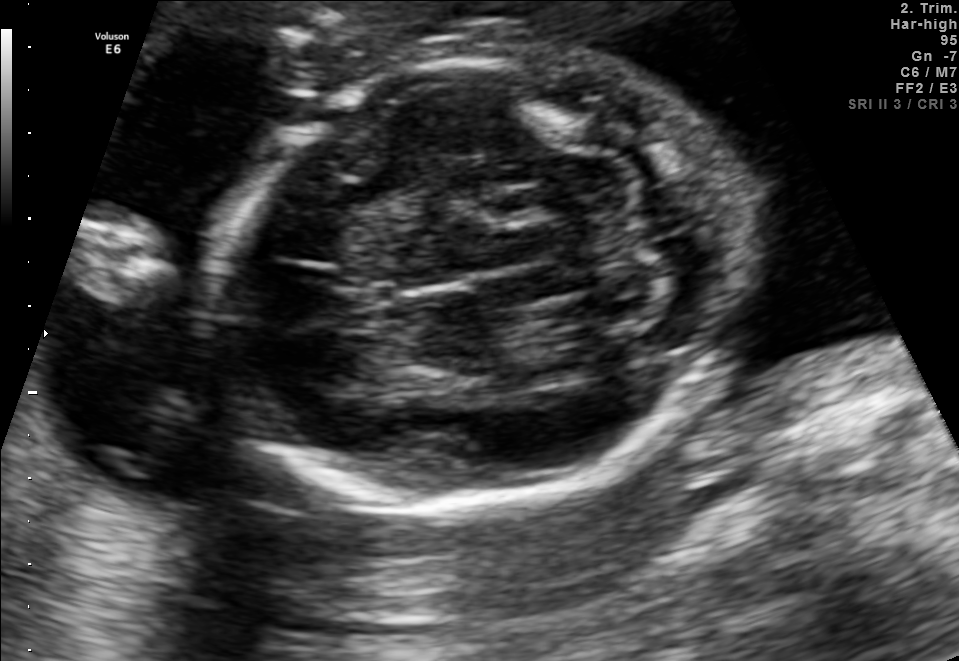
Fetal brain, trans-cerebellum plane. Locate the fetal head and, if visible, the cavum septum pellucidum (CSP) and lateral ventricle (LV). Give bounding boxes as [x1,y1,x2,y2].

Head: [215,54,740,511]